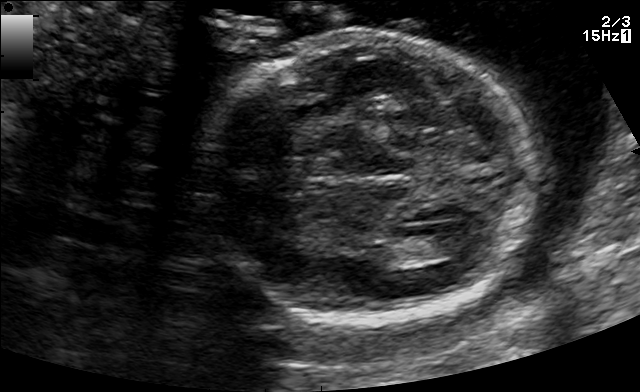
Fetal brain, trans-ventricular plane. Give [x1,y1,x2,y2] bounding boxes for each visible structure among: fetal head, CSP, LV.

Head: [190,26,544,330]
CSP: [302,171,341,191]
Lateral ventricle: [426,231,478,260]